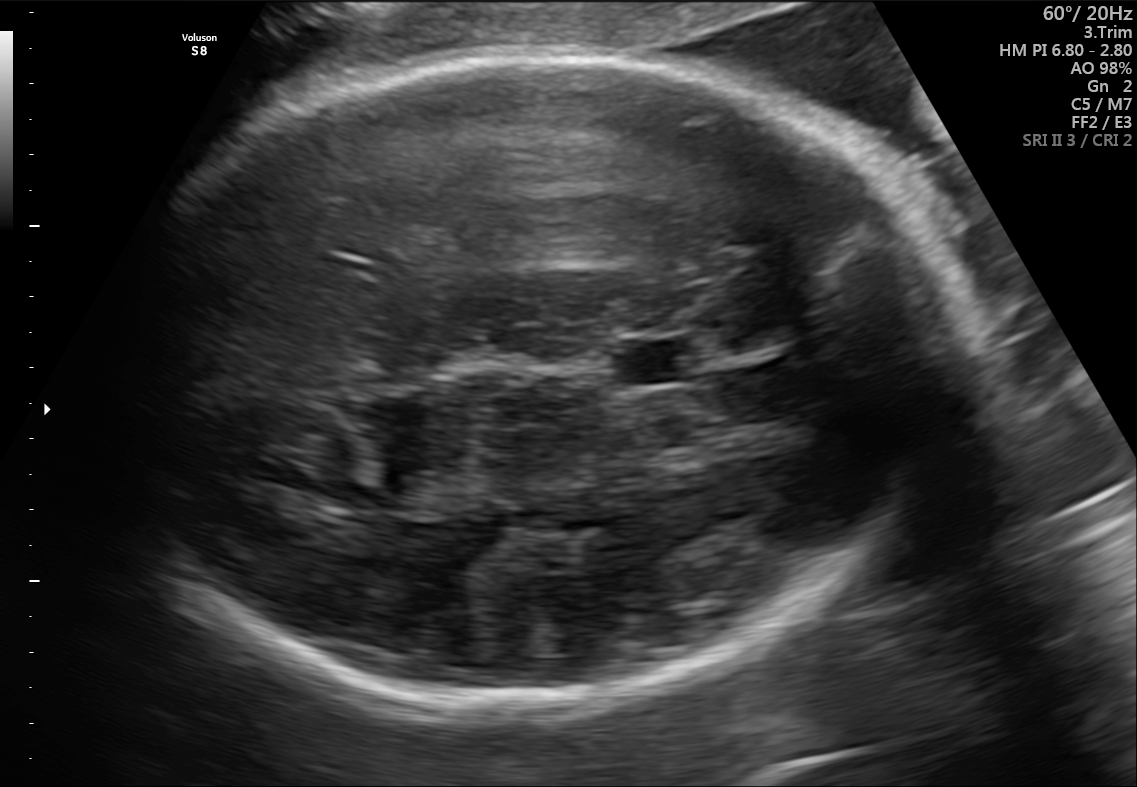
Fetal brain, trans-thalamic plane. Where is the fetal head?

Head bounding box: [106,54,951,702]